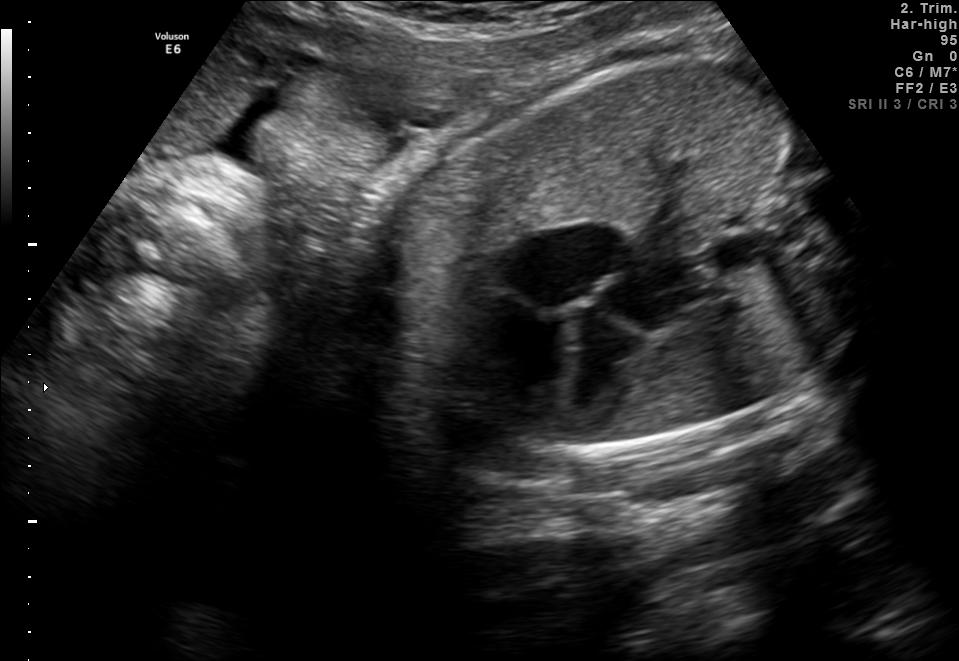
This is a 2D ultrasound frame. Does it show fetal abdomen, fetal brain, fetal femur, fetal thorax, maternal cervix, or other? If it's fetal brain and one of the three standard brain planes (trans-thalamic, trans-cerebellum, trans-ventricular), name which.

Fetal thorax